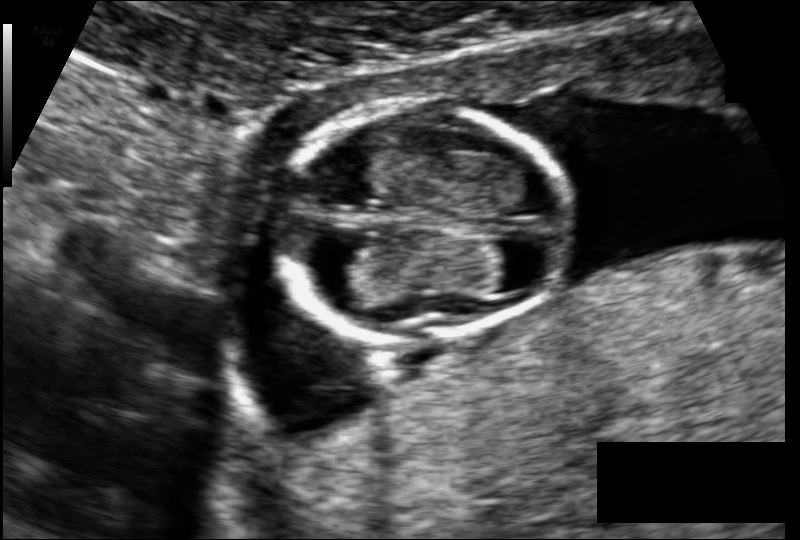
From this fetal ultrasound, estimate the head circumference (image width 78.5 mm).

Head circumference: 83.4 mm.